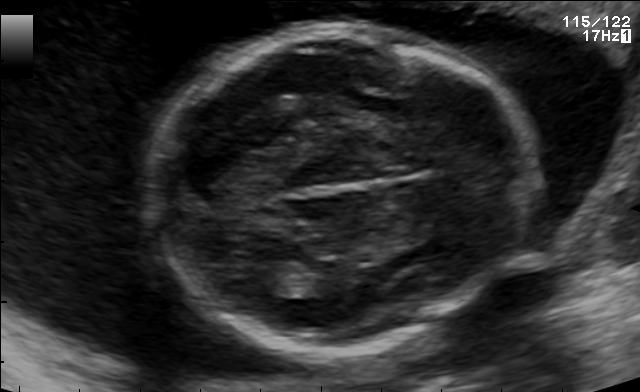
In this fetal brain, trans-thalamic plane, give bounding boxes for the head outline, cavum septum pellucidum (CSP), and lateral ventricle (LV), where visible.

Head: [153,27,543,347]